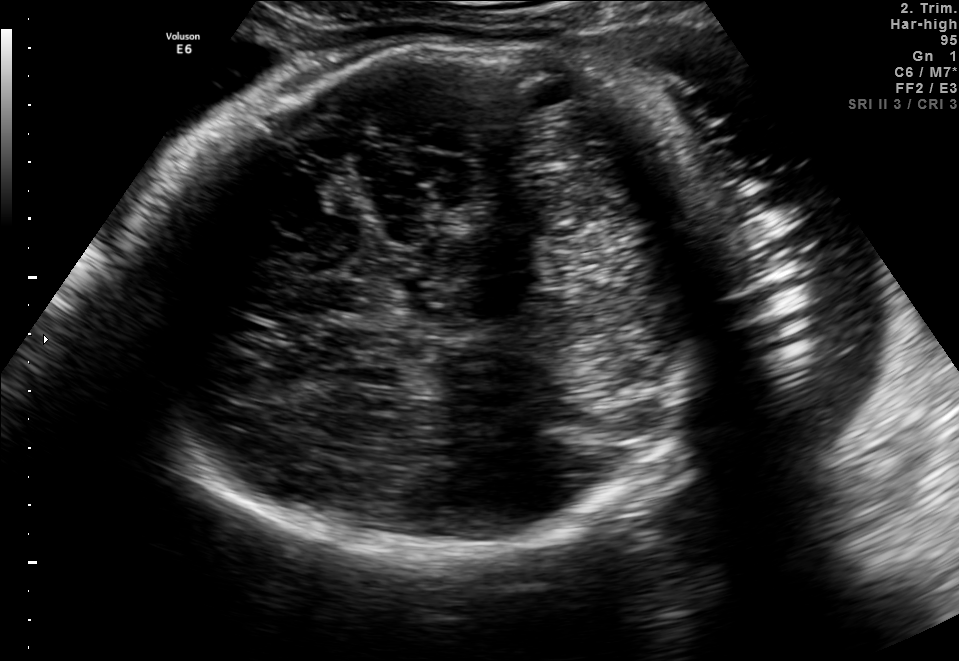
In this fetal brain, trans-thalamic plane, give the bounding box of the fetal head.

[129,35,796,560]